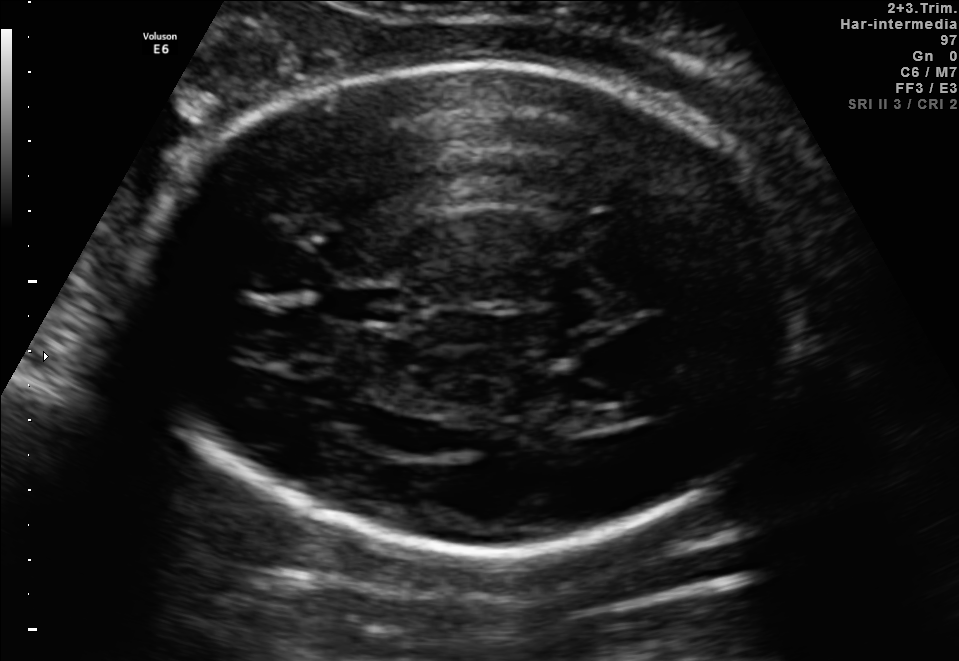
In this fetal brain, trans-ventricular plane, give bounding boxes for the head outline, cavum septum pellucidum (CSP), and lateral ventricle (LV), where visible.

Head: [137,56,816,563]
CSP: [318,283,412,327]